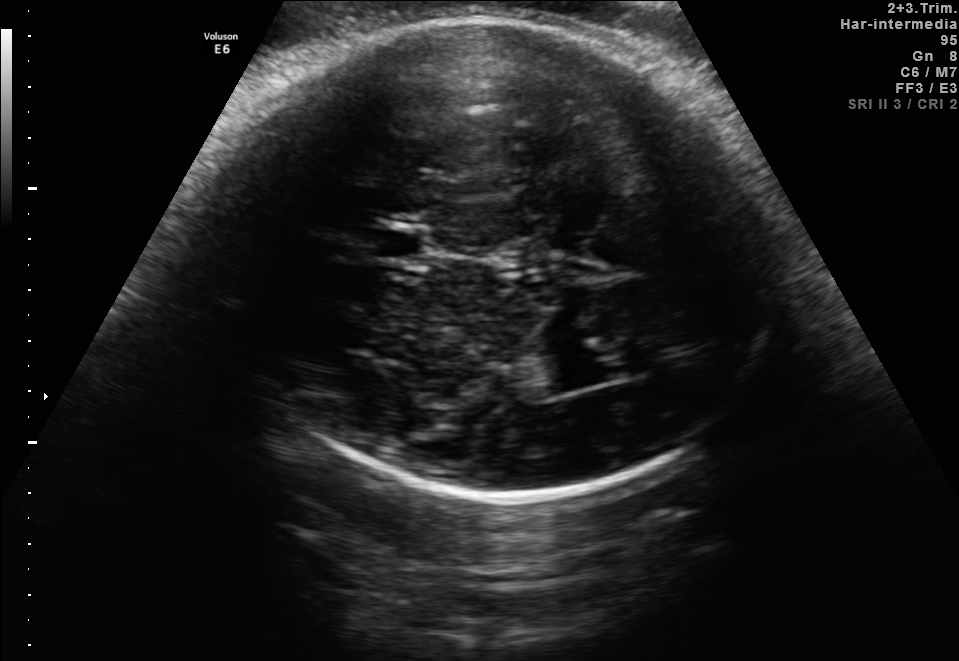
Fetal brain, trans-thalamic plane. Locate the lateral ventricle.

Lateral ventricle: [533,347,603,399]